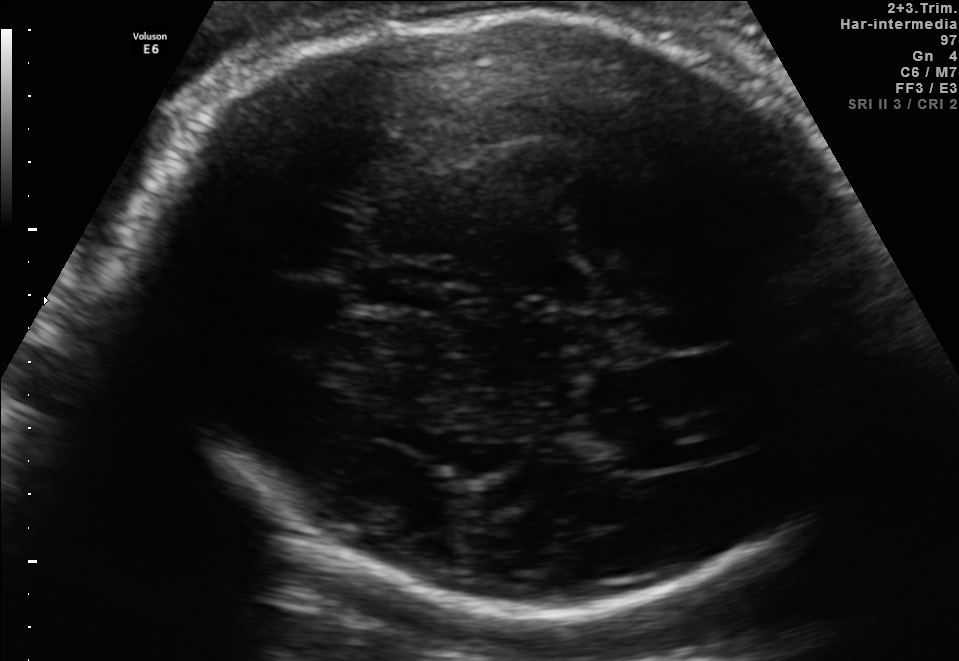
Fetal brain, trans-thalamic plane. Locate the lateral ventricle.

Lateral ventricle: [593,421,711,476]